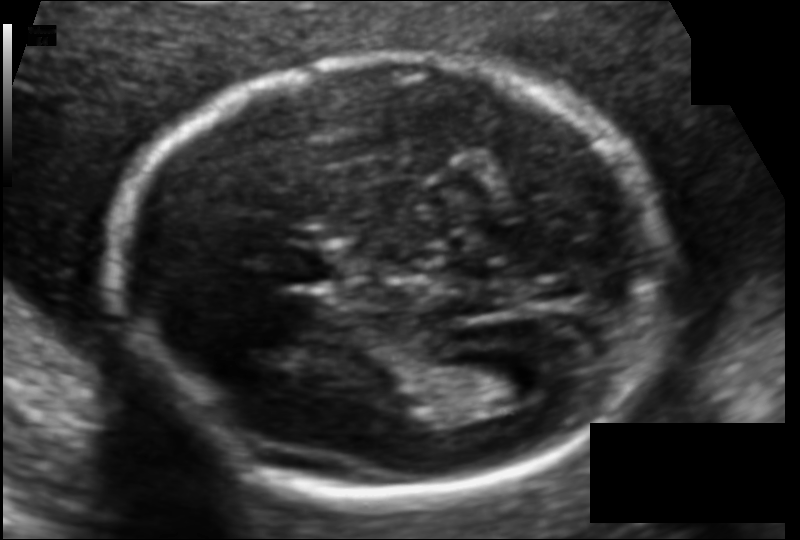
Measure the fetal head circumference shown in this ultrasound image. Image width: 83.5 mm.

Head circumference: 166.9 mm.